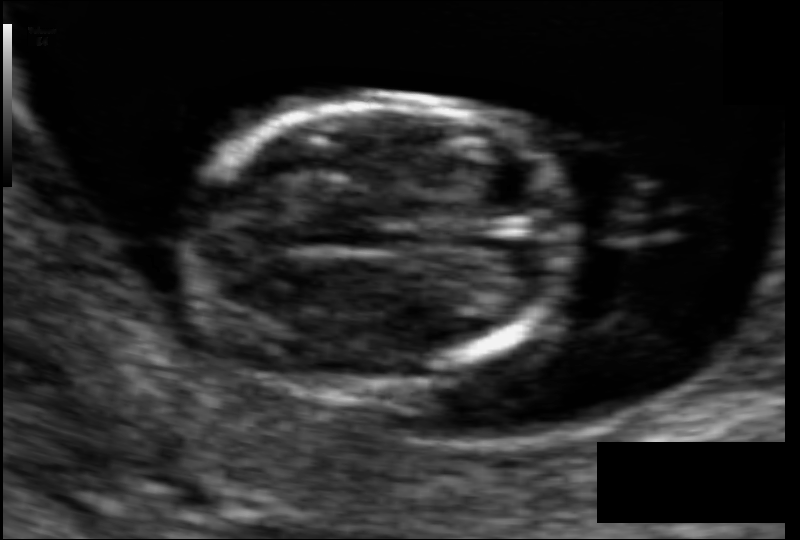
From this fetal ultrasound, estimate the head circumference (image width 52.8 mm).

Head circumference: 71.6 mm.